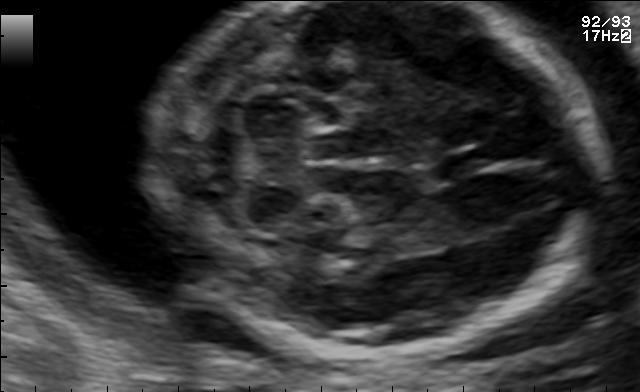
Fetal brain, trans-cerebellum plane. Give [x1,y1,x2,y2] bounding boxes for each visible structure among: fetal head, CSP, LV.

Head: [153,2,601,355]